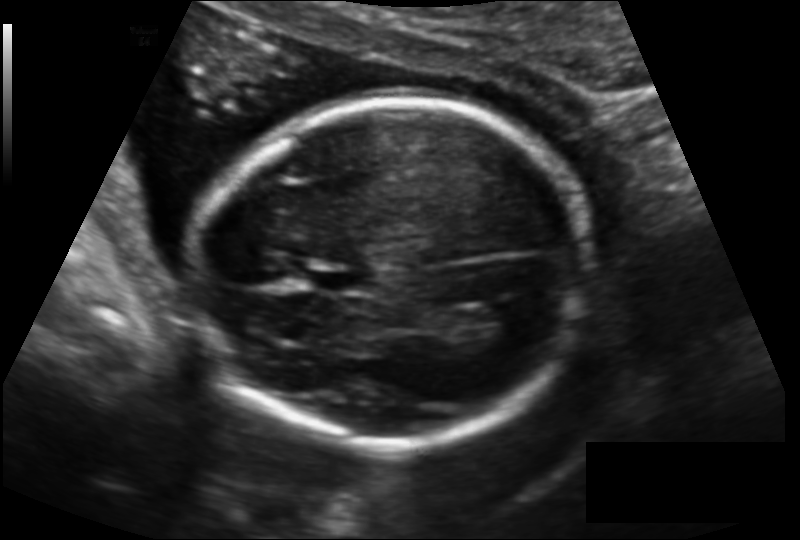
In this fetal head ultrasound, give the bounding box of the fetal head. Image width: 111.8 mm.

[201,99,591,444]